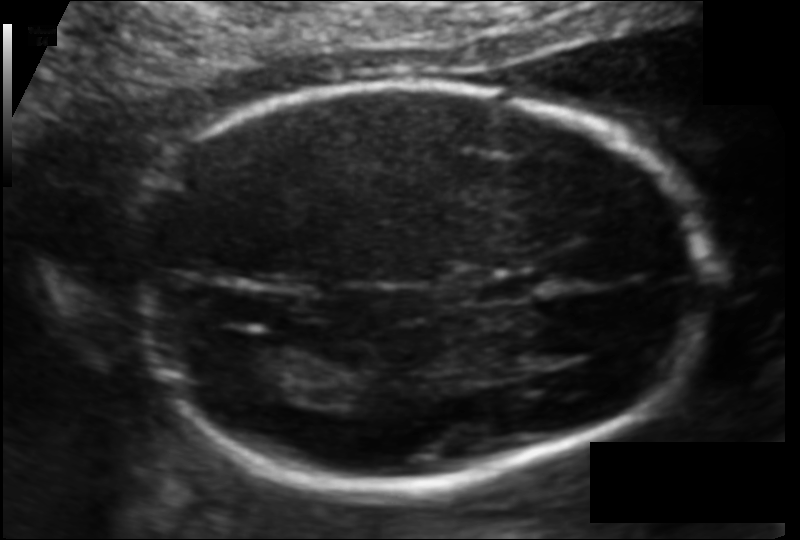
Fetal head ultrasound. Image width: 87.4 mm. Locate the cavum septum pellucidum.

CSP: [477,268,547,307]